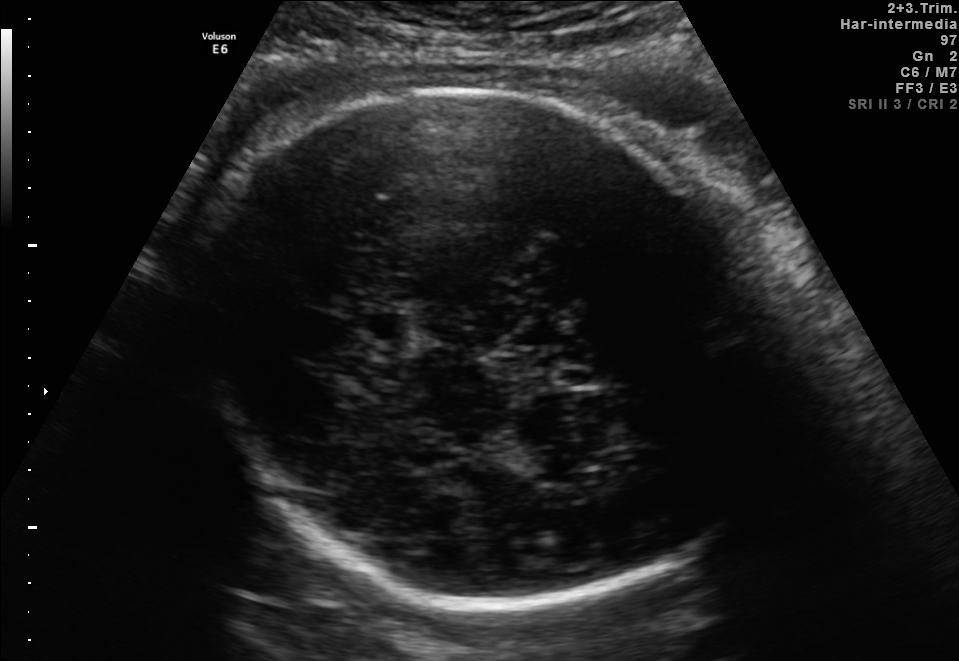
Identify the standard plane in this ultrasound image: fetal abdomen, fetal brain, fetal femur, fetal thorax, maternal cervix, or other. If it's fetal brain and one of the three standard brain planes (trans-thalamic, trans-cerebellum, trans-ventricular), name which.

Fetal brain (trans-thalamic plane)